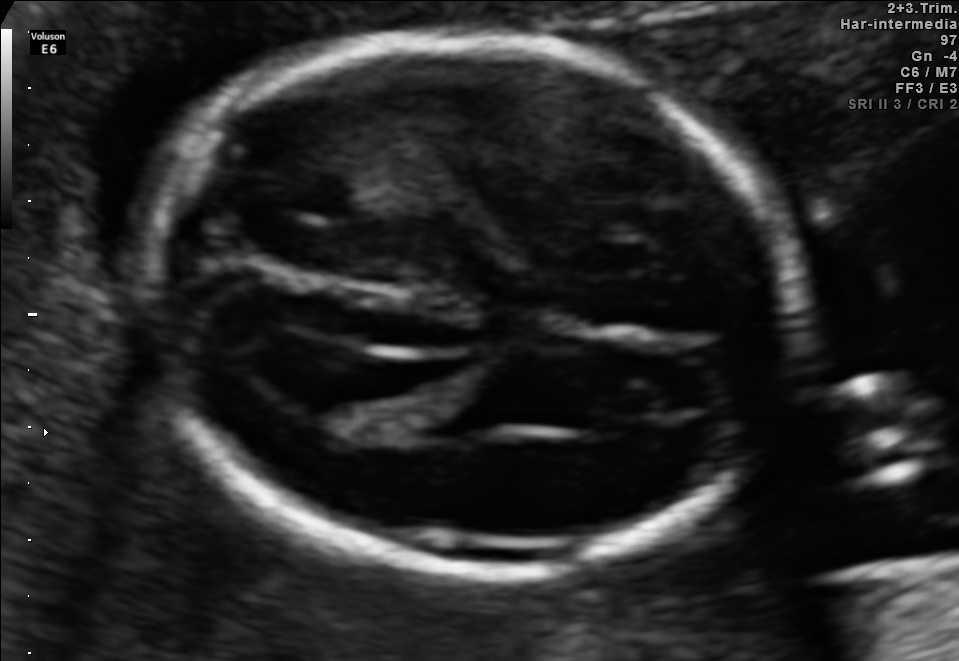
In this fetal brain, trans-ventricular plane, give the bounding box of the fetal head.

[134,27,821,590]